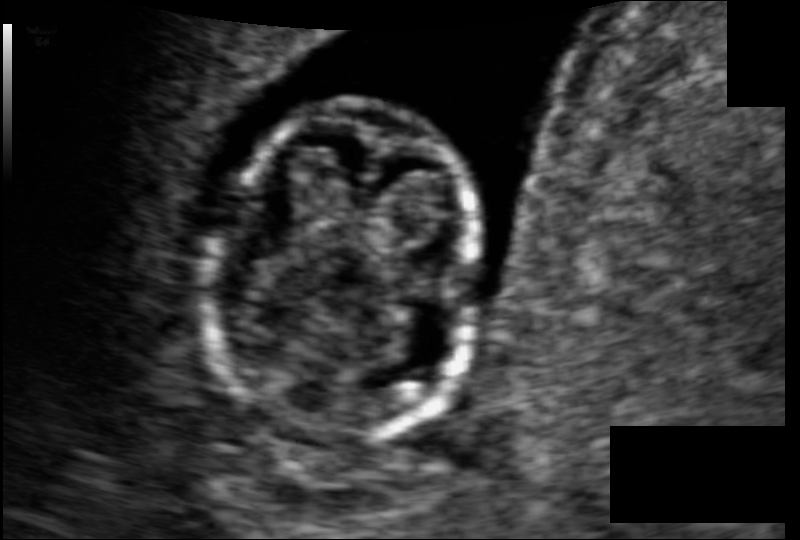
From this fetal ultrasound, estimate the head circumference (image width 59.1 mm).

Head circumference: 74.6 mm.